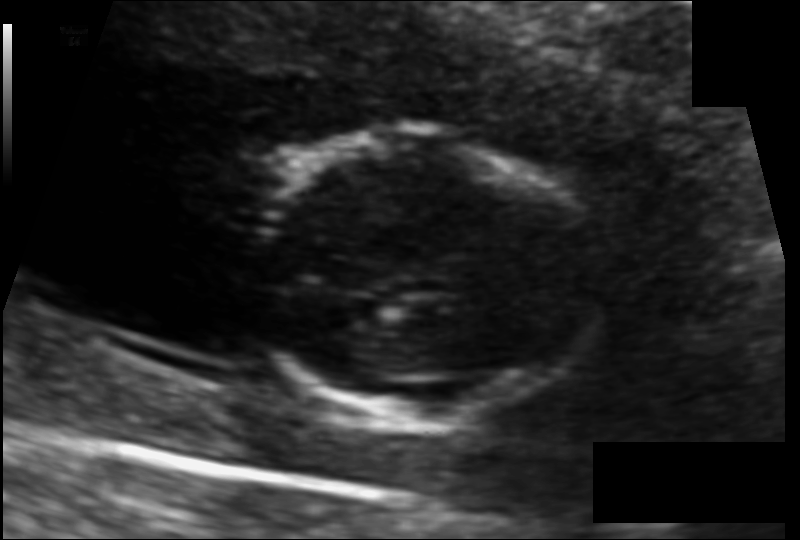
From this fetal ultrasound, estimate the head circumference (image width 72.8 mm).

Head circumference: 94.3 mm.